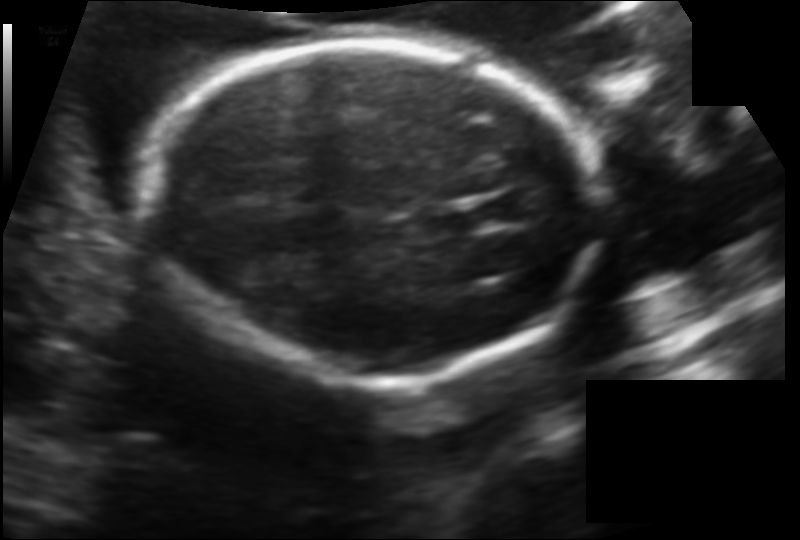
What is the fetal head circumference? Image width is 108.5 mm.

176.6 mm